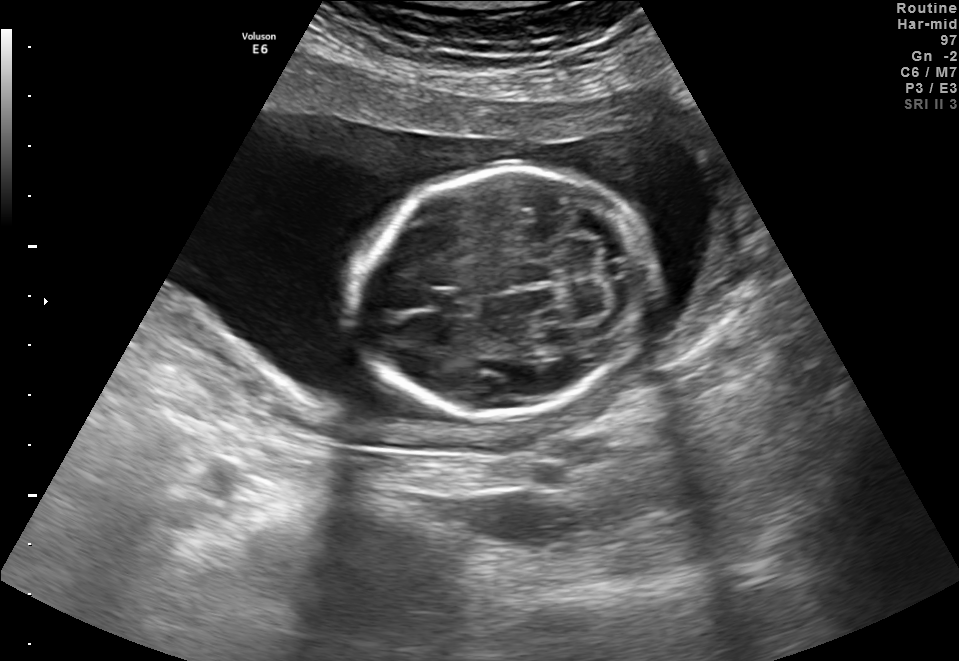
Fetal brain, trans-cerebellum plane. Where is the cavum septum pellucidum?

CSP bounding box: [431,287,477,316]